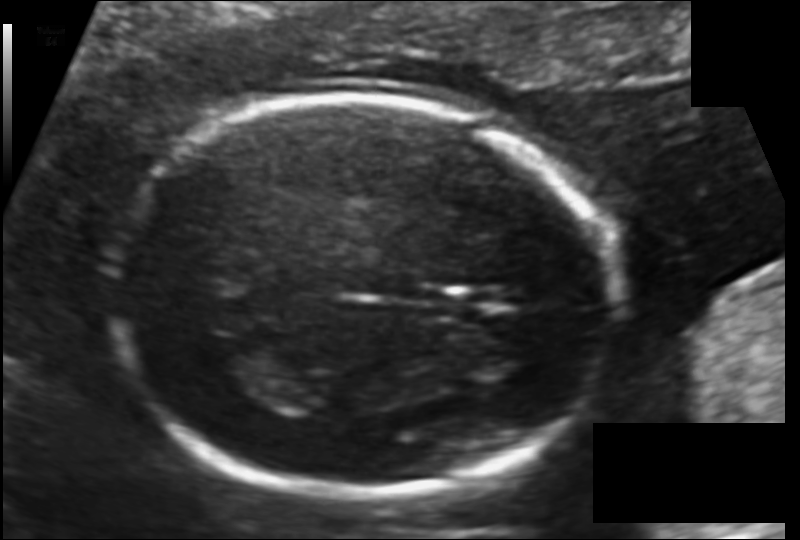
Fetal head ultrasound. Image width: 92.9 mm. Give [x1,y1,x2,y2] bounding boxes for each visible structure among: fetal head, CSP, LV.

Head: [107,96,616,494]